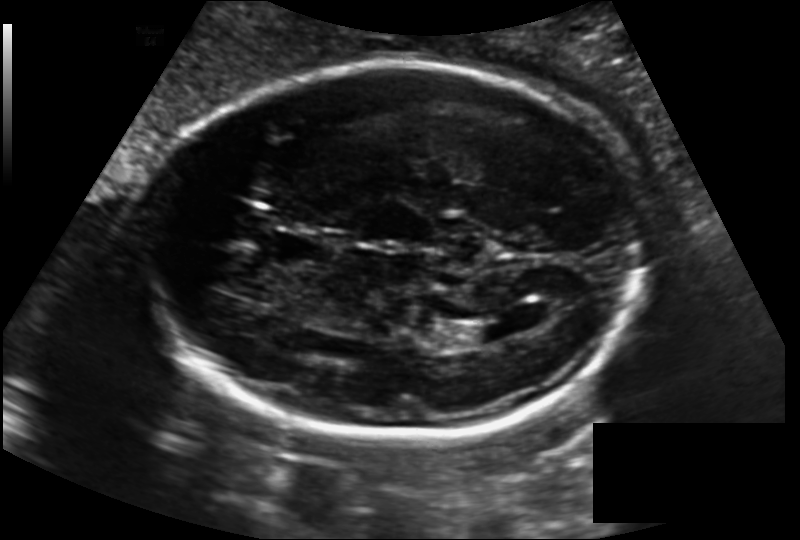
In this fetal head ultrasound, give bounding boxes for the head outline, cavum septum pellucidum (CSP), and lateral ventricle (LV), where visible. Image width: 130.6 mm.

Head: [144,63,641,443]
CSP: [271,226,335,270]
Lateral ventricle: [459,318,510,348]